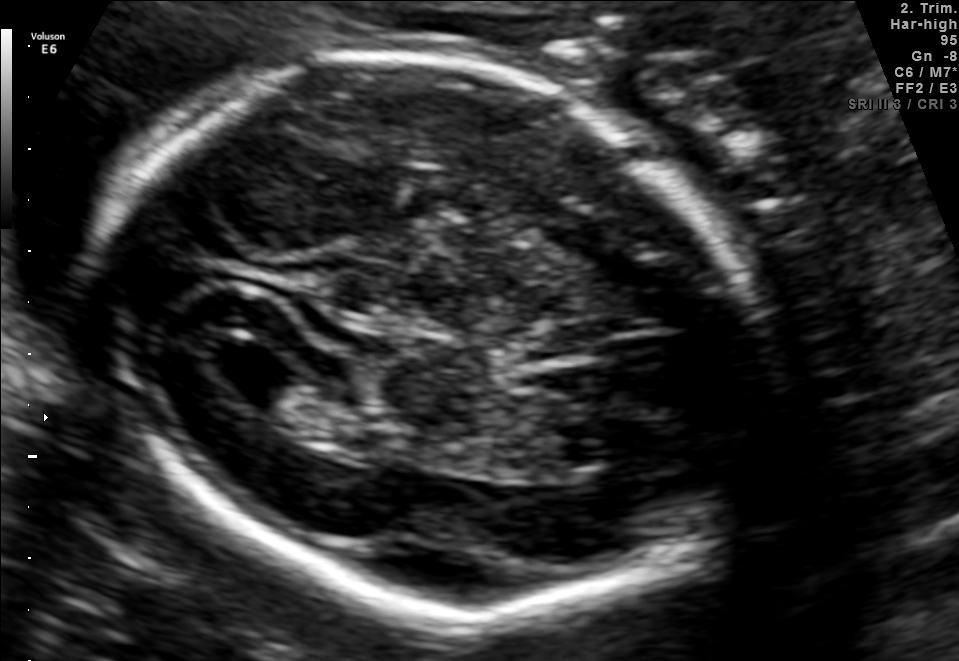
Fetal brain, trans-ventricular plane. Give [x1,y1,x2,y2] bounding boxes for each visible structure among: fetal head, CSP, LV.

Head: [83,41,788,638]
Lateral ventricle: [199,324,301,414]